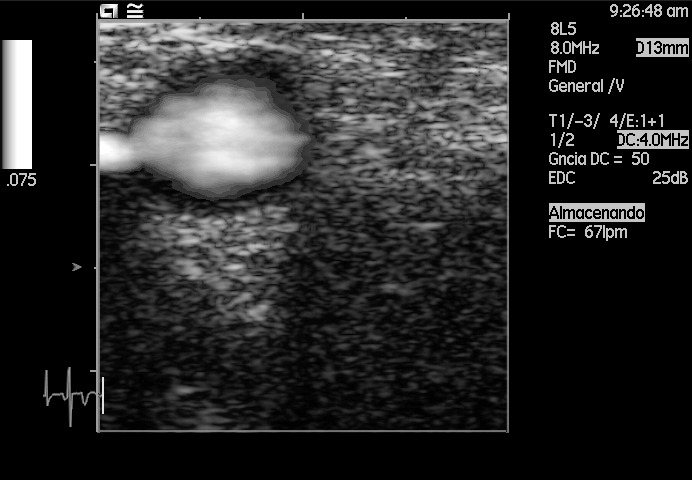
Which standard ultrasound plane is shown: fetal abdomen, fetal brain, fetal femur, fetal thorax, maternal cervix, or other? If it's fetal brain and one of the three standard brain planes (trans-thalamic, trans-cerebellum, trans-ventricular), name which.

Other